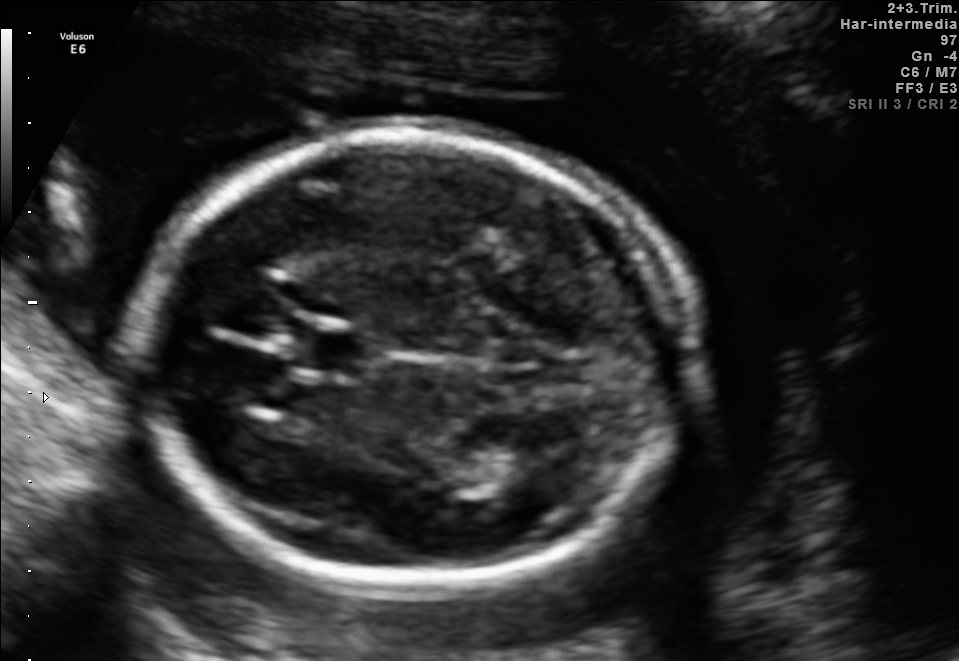
In this fetal brain, trans-thalamic plane, give bounding boxes for the head outline, cavum septum pellucidum (CSP), and lateral ventricle (LV), where visible.

Head: [142,133,687,586]
CSP: [295,326,368,377]
Lateral ventricle: [471,428,569,499]